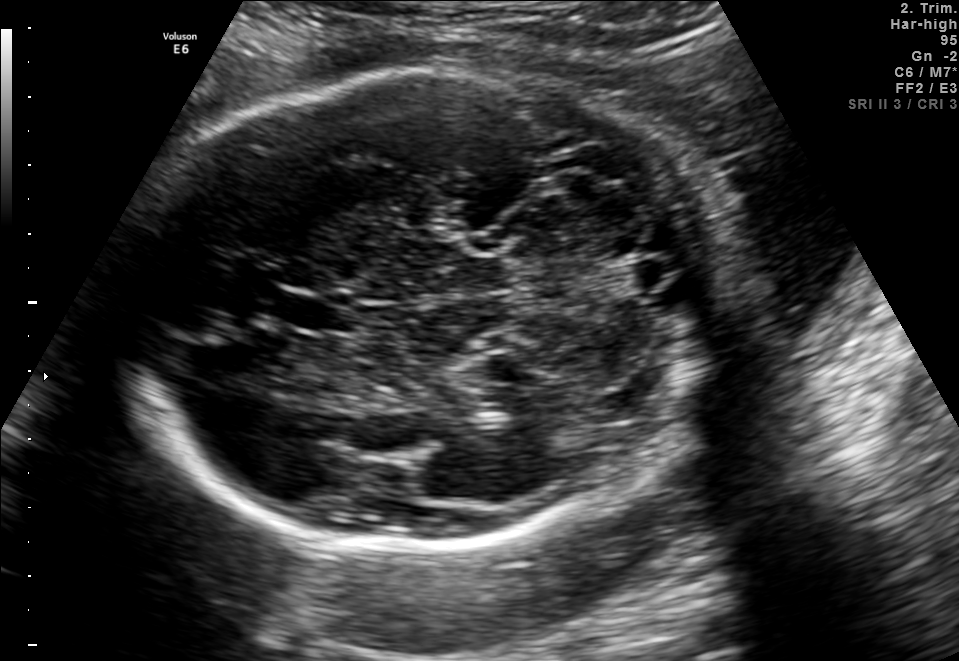
Fetal brain, trans-cerebellum plane. Where is the fetal head?

Head bounding box: [123,71,720,554]